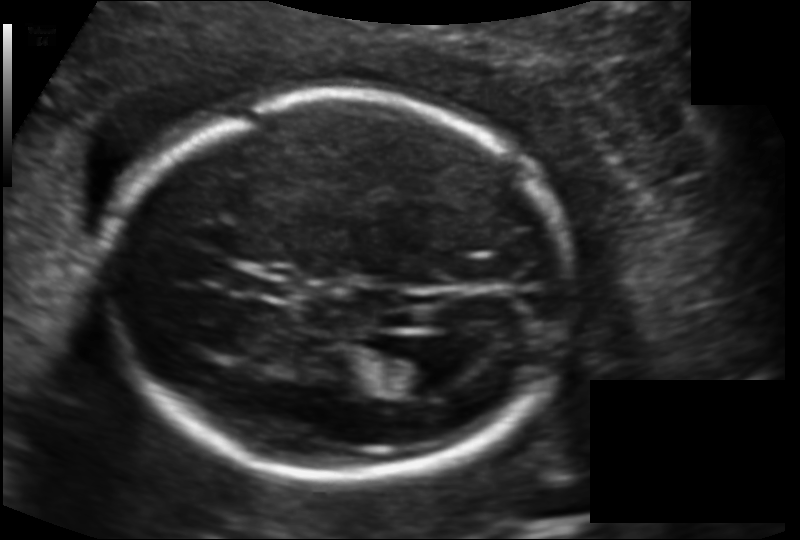
In this fetal head ultrasound, give the bounding box of the cavum septum pellucidum. Image width: 107.3 mm.

[234,268,289,302]